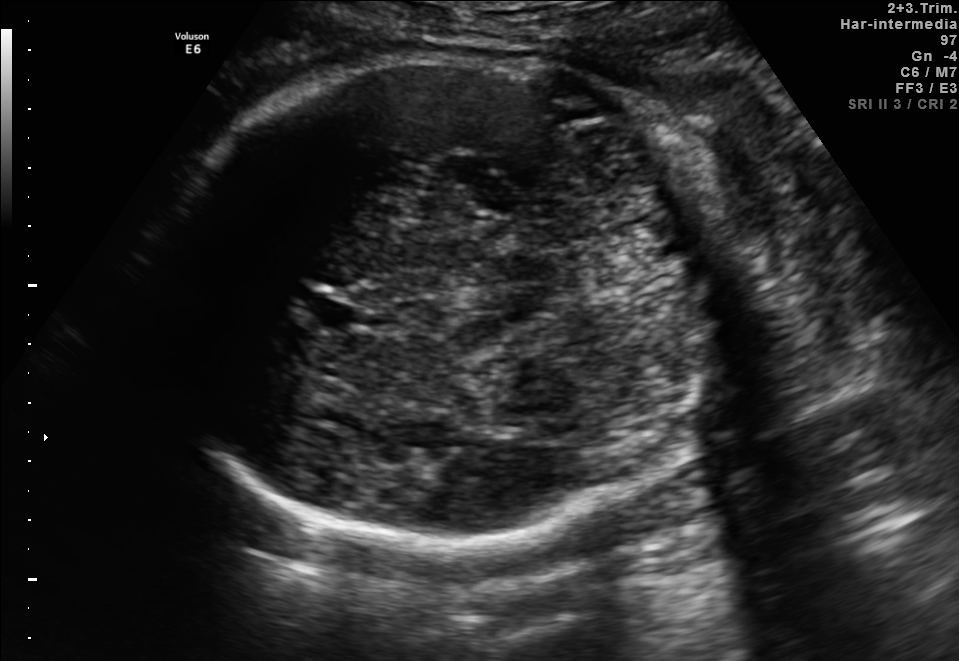
Fetal brain, trans-thalamic plane. Give [x1,y1,x2,y2] bounding boxes for each visible structure among: fetal head, CSP, LV.

Head: [150,59,715,538]
CSP: [308,294,359,335]